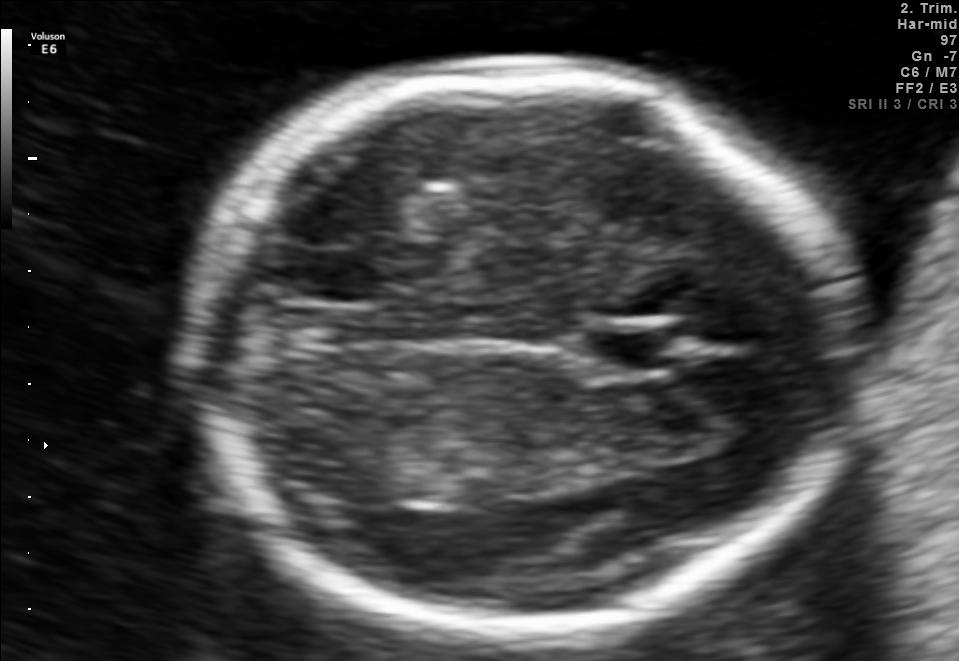
Classify this ultrasound image as one of these — fetal abdomen, fetal brain, fetal femur, fetal thorax, maternal cervix, or other. If it's fetal brain and one of the three standard brain planes (trans-thalamic, trans-cerebellum, trans-ventricular), name which.

Fetal brain (trans-thalamic plane)